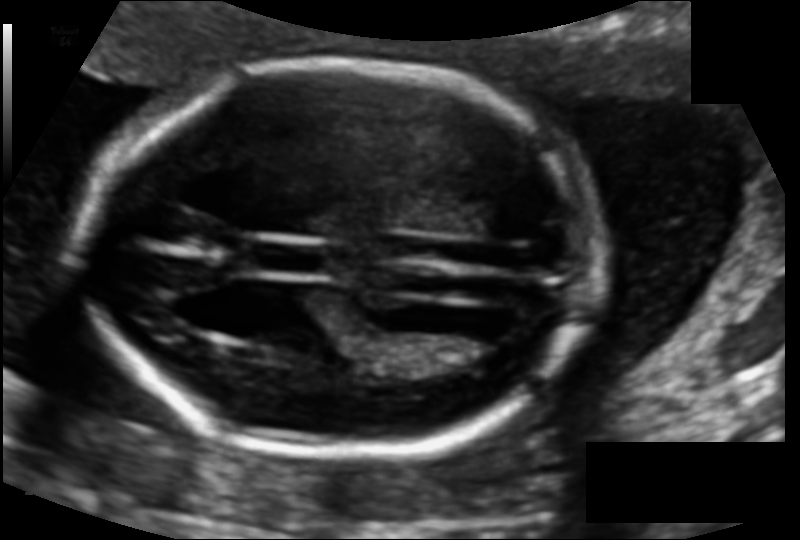
Fetal head ultrasound. Image width: 88.3 mm. Where is the fetal head?

Head bounding box: [78,60,591,453]